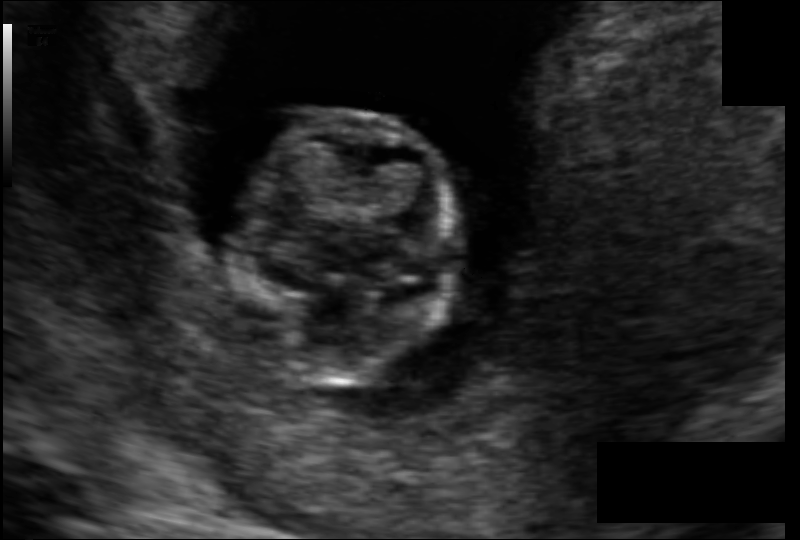
From this fetal ultrasound, estimate the head circumference (image width 72.7 mm).

Head circumference: 73.1 mm.